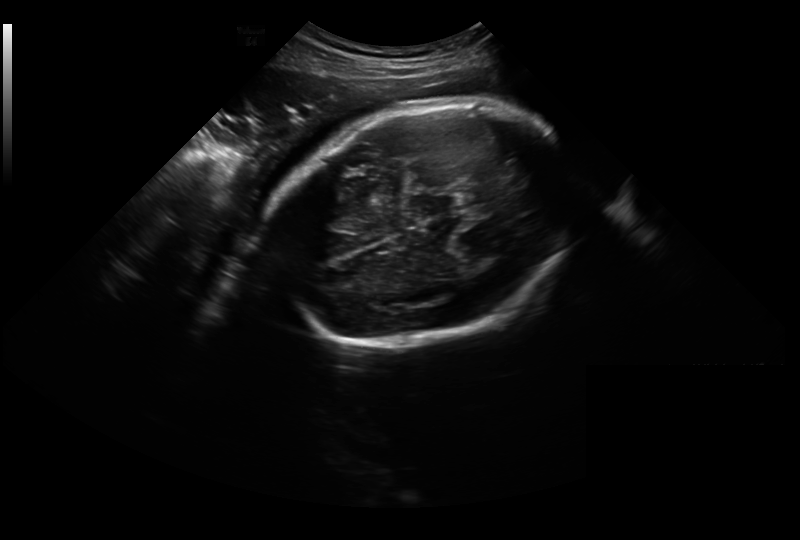
Fetal head ultrasound. Image width: 261.1 mm. Locate the fetal head and, if visible, the cavum septum pellucidum (CSP) and lateral ventricle (LV). Give bounding boxes as [x1,y1,x2,y2].

Head: [269,102,573,346]